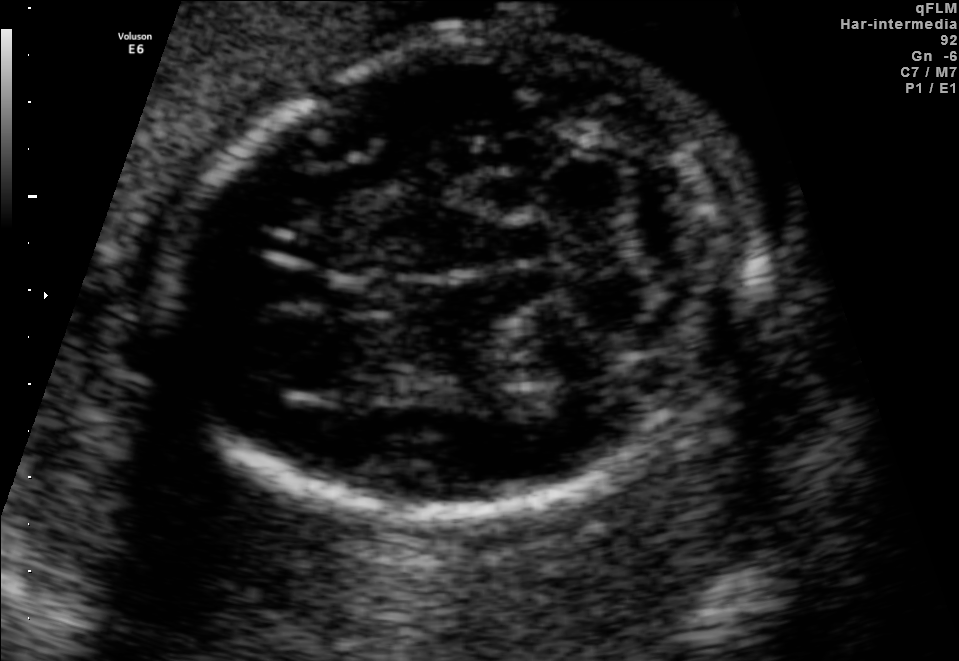
Fetal brain, trans-cerebellum plane. Locate the fetal head and, if visible, the cavum septum pellucidum (CSP) and lateral ventricle (LV). Give bounding boxes as [x1,y1,x2,y2].

Head: [180,38,749,517]